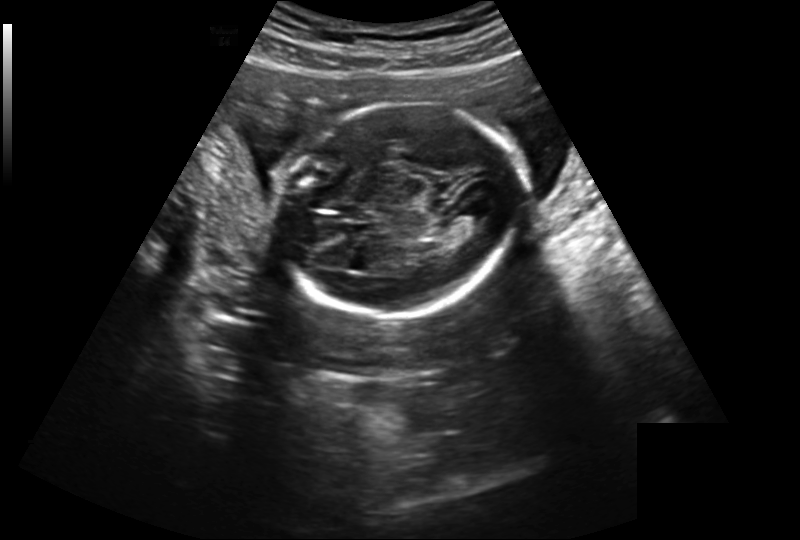
Fetal head ultrasound. Image width: 191.4 mm. Locate the fetal head and, if visible, the cavum septum pellucidum (CSP) and lateral ventricle (LV). Give bounding boxes as [x1,y1,x2,y2].

Head: [280,100,521,319]
CSP: [340,203,369,218]
Lateral ventricle: [457,199,490,231]